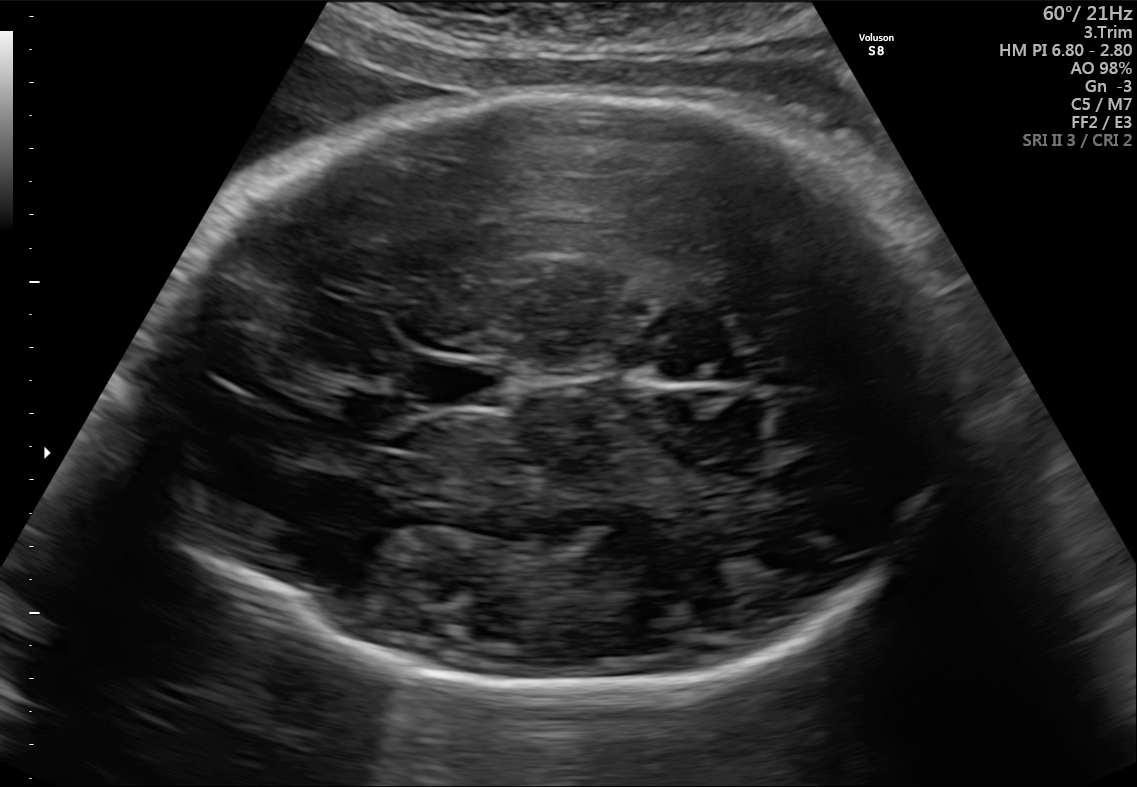
Fetal brain, trans-thalamic plane. Where is the fetal head?

Head bounding box: [130,92,966,693]